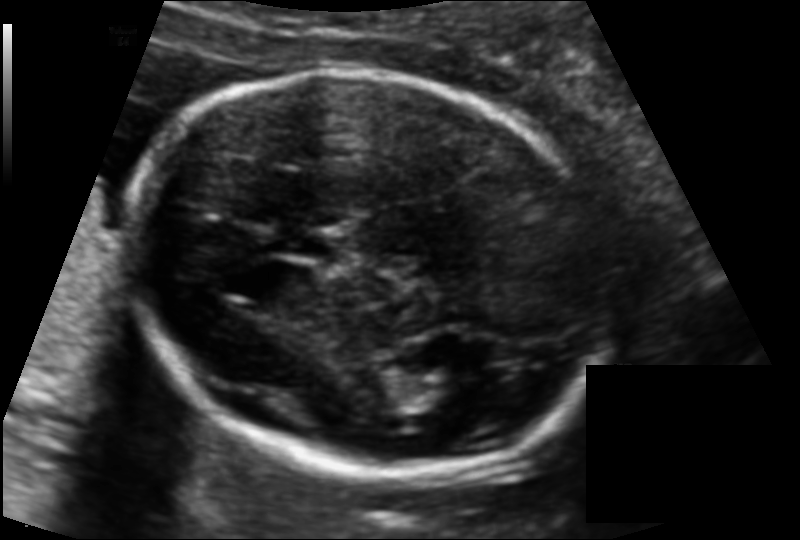
In this fetal head ultrasound, give the bounding box of the cavum septum pellucidum. Image width: 93.1 mm.

[275,221,350,270]